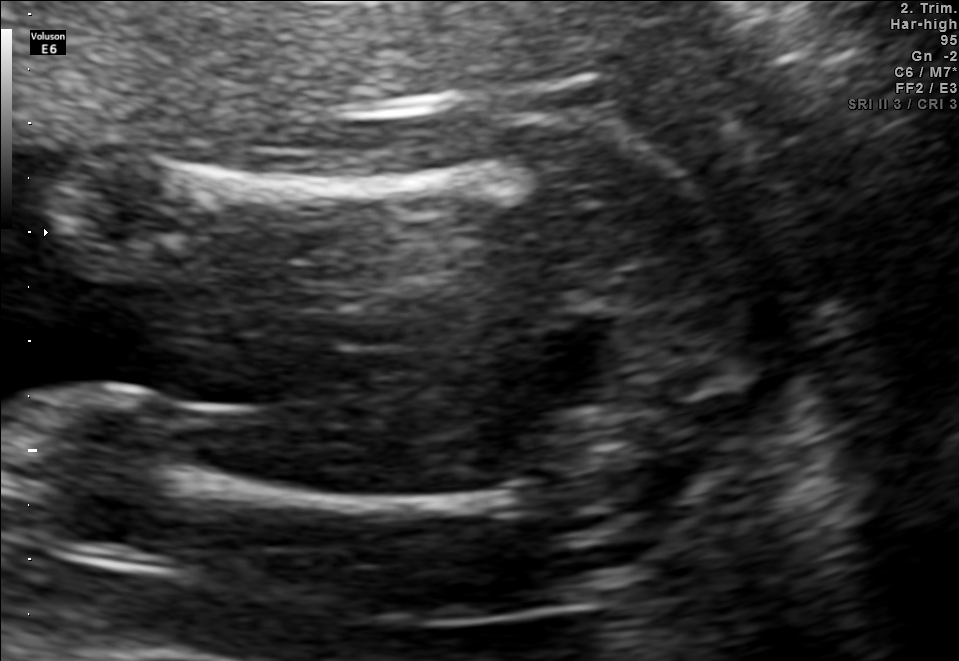
Identify the standard plane in this ultrasound image: fetal abdomen, fetal brain, fetal femur, fetal thorax, maternal cervix, or other. If it's fetal brain and one of the three standard brain planes (trans-thalamic, trans-cerebellum, trans-ventricular), name which.

Fetal femur